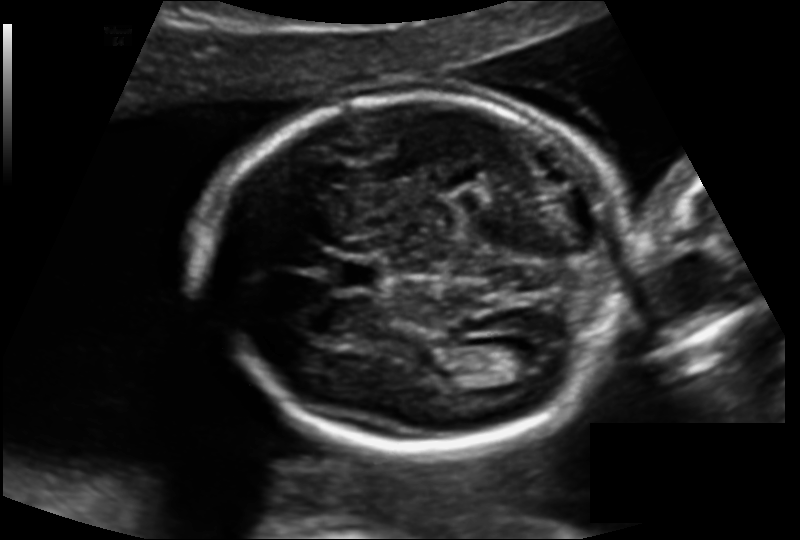
Fetal head ultrasound. Image width: 110.2 mm. Locate the fetal head.

Head: [203,95,626,450]